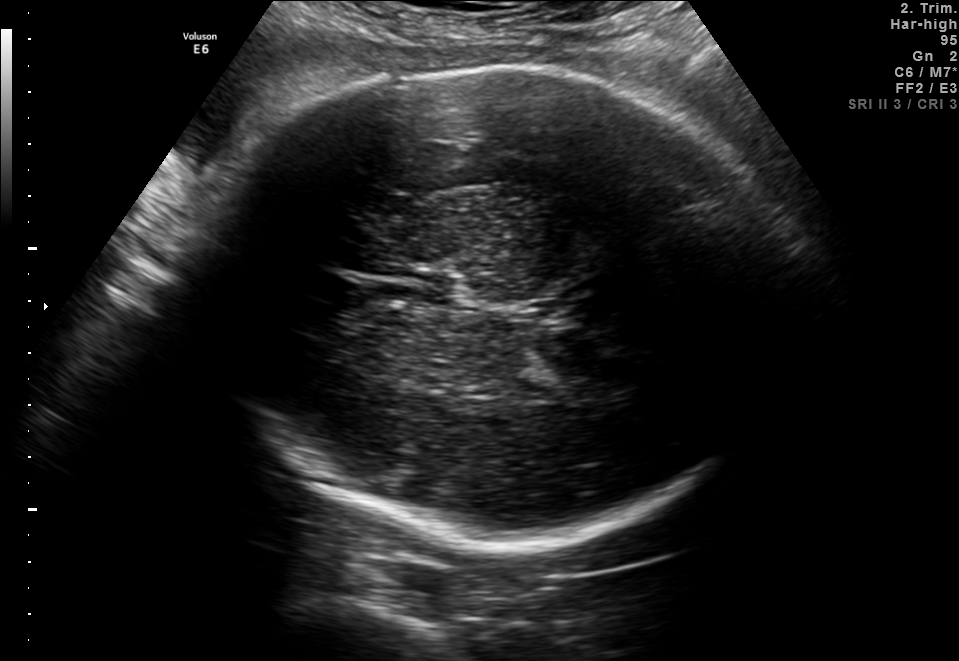
Fetal brain, trans-thalamic plane. Give [x1,y1,x2,y2] bounding boxes for each visible structure among: fetal head, CSP, LV.

Head: [203,67,800,548]